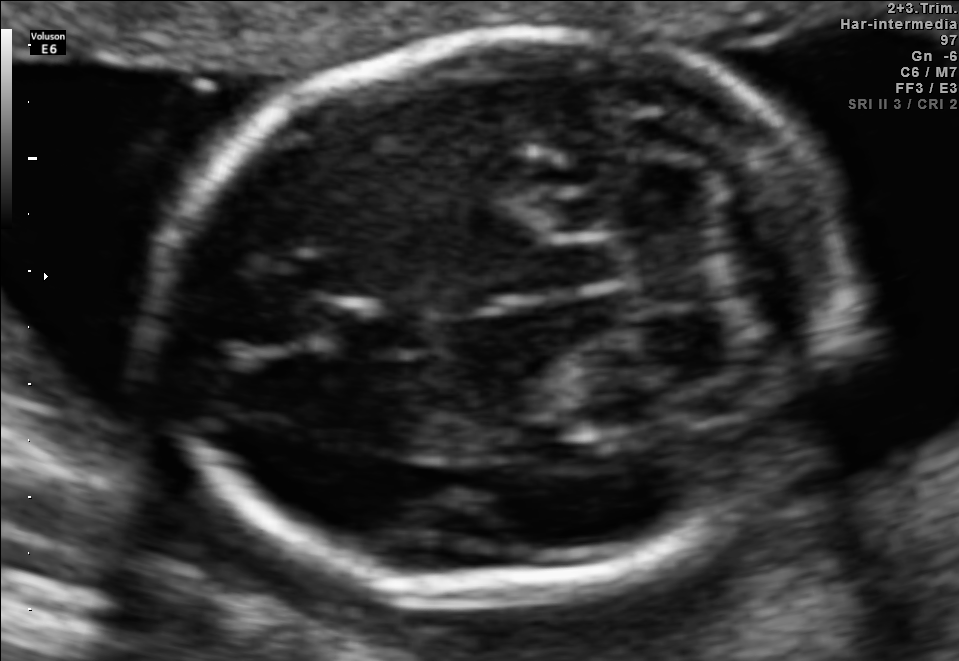
Which standard ultrasound plane is shown: fetal abdomen, fetal brain, fetal femur, fetal thorax, maternal cervix, or other? If it's fetal brain and one of the three standard brain planes (trans-thalamic, trans-cerebellum, trans-ventricular), name which.

Fetal brain (trans-cerebellum plane)